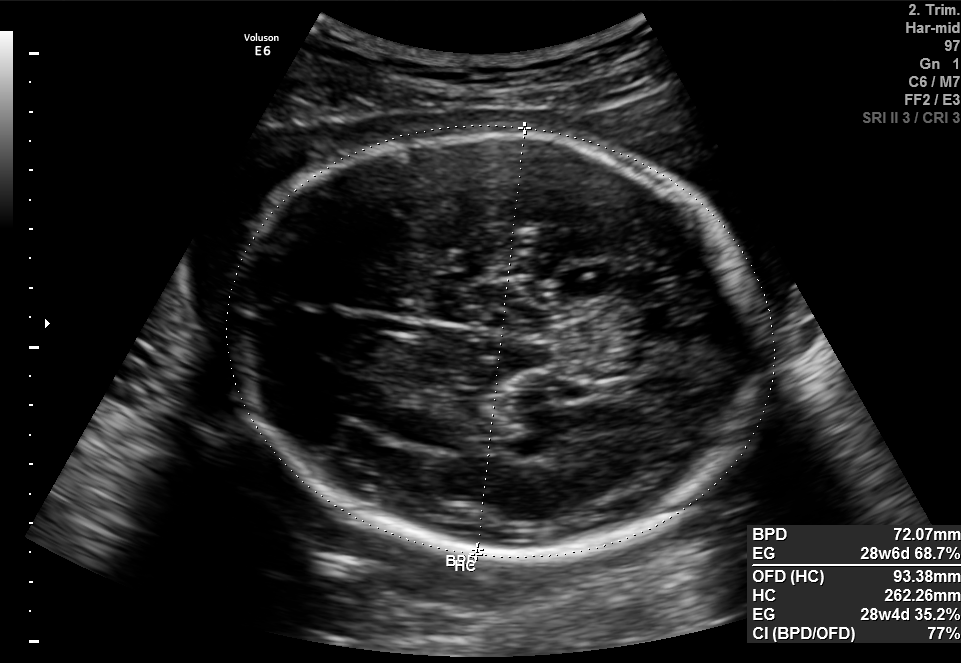
Identify the standard plane in this ultrasound image: fetal abdomen, fetal brain, fetal femur, fetal thorax, maternal cervix, or other. If it's fetal brain and one of the three standard brain planes (trans-thalamic, trans-cerebellum, trans-ventricular), name which.

Fetal brain (trans-thalamic plane)